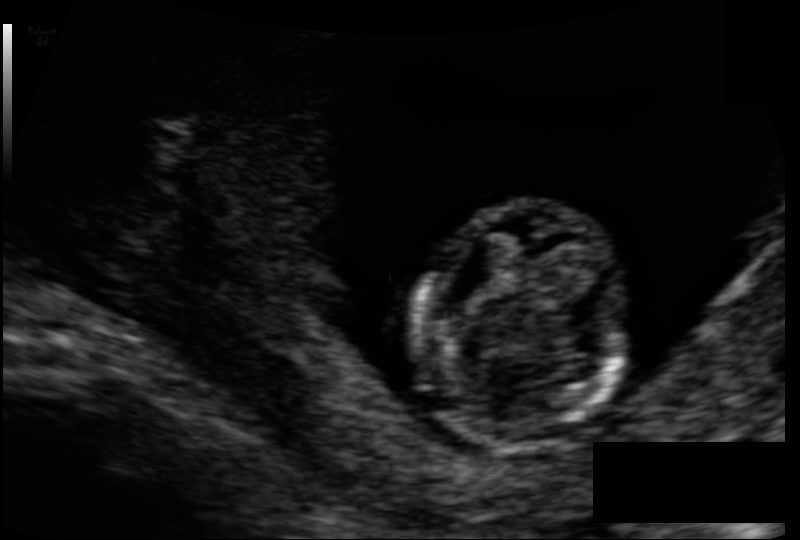
Fetal head ultrasound. Image width: 76.4 mm. Locate the fetal head and, if visible, the cavum septum pellucidum (CSP) and lateral ventricle (LV). Give bounding boxes as [x1,y1,x2,y2].

Head: [416,204,626,444]